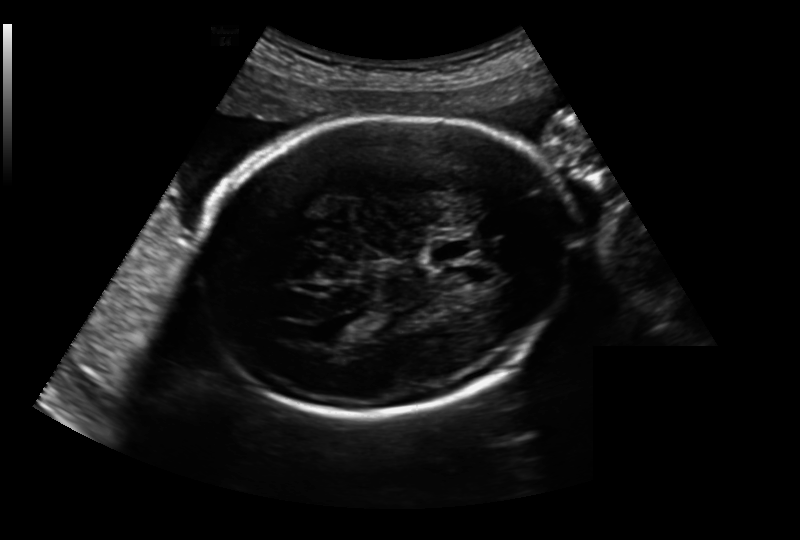
What is the fetal head circumference? Image width is 170.6 mm.

233.3 mm